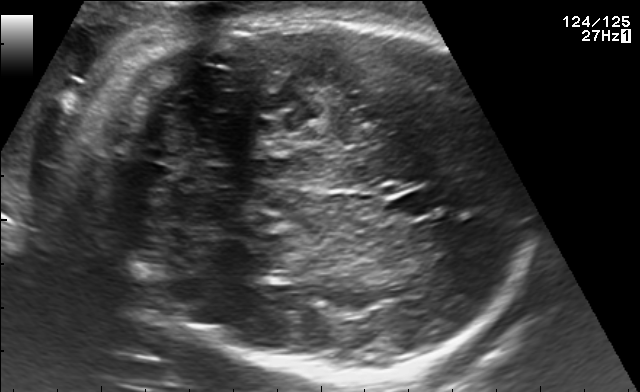
In this fetal brain, trans-cerebellum plane, give bounding boxes for the head outline, cavum septum pellucidum (CSP), and lateral ventricle (LV), where visible.

Head: [113,16,519,387]
CSP: [382,184,441,230]